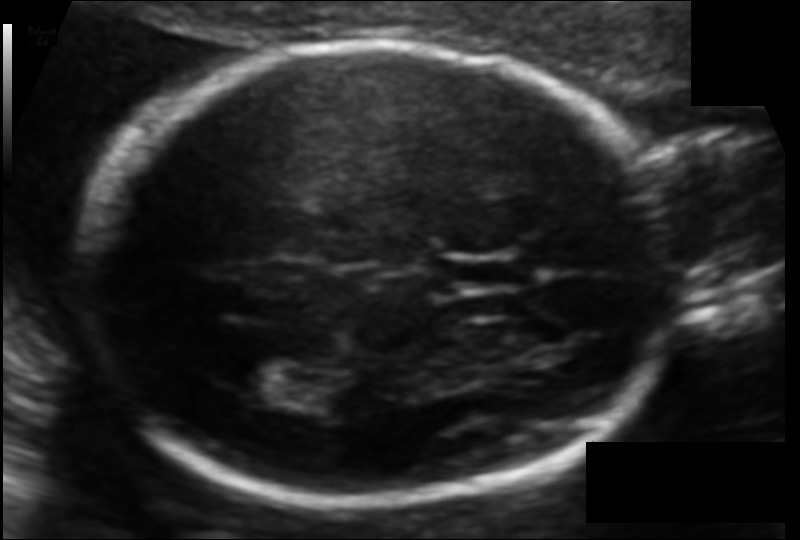
Estimate the fetal head circumference from this 2D ultrasound.

Head circumference: 177.4 mm (image width 83.2 mm).